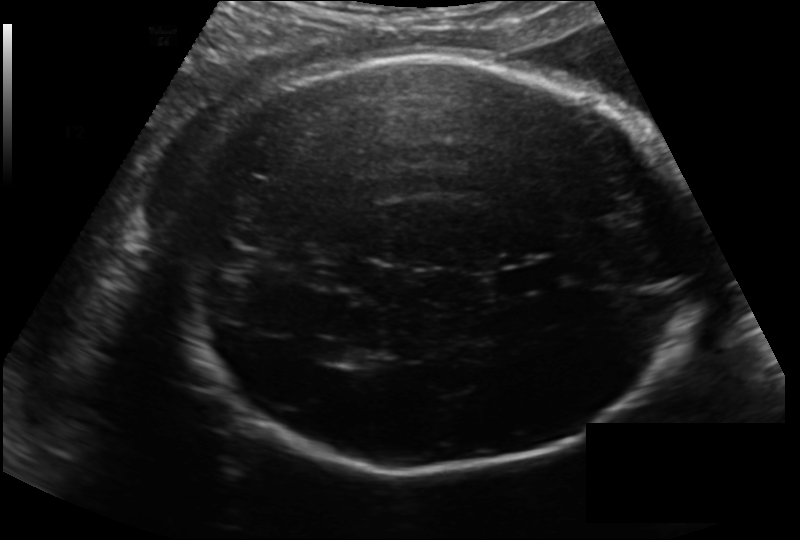
Fetal head ultrasound. Image width: 146.5 mm. Give [x1,y1,x2,y2] bounding boxes for each visible structure among: fetal head, CSP, LV.

Head: [171,56,699,468]
CSP: [490,254,570,302]